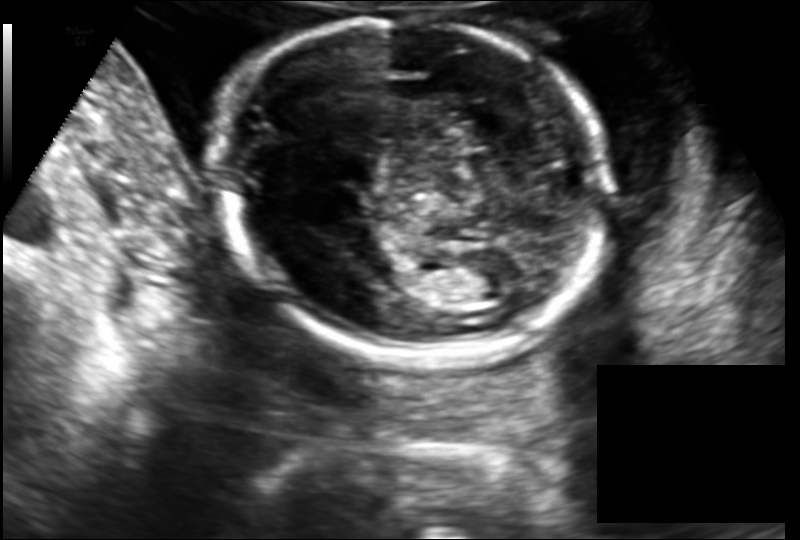
In this fetal head ultrasound, give bounding boxes for the head outline, cavum septum pellucidum (CSP), and lateral ventricle (LV), where visible. Image width: 119.1 mm.

Head: [214,20,607,361]